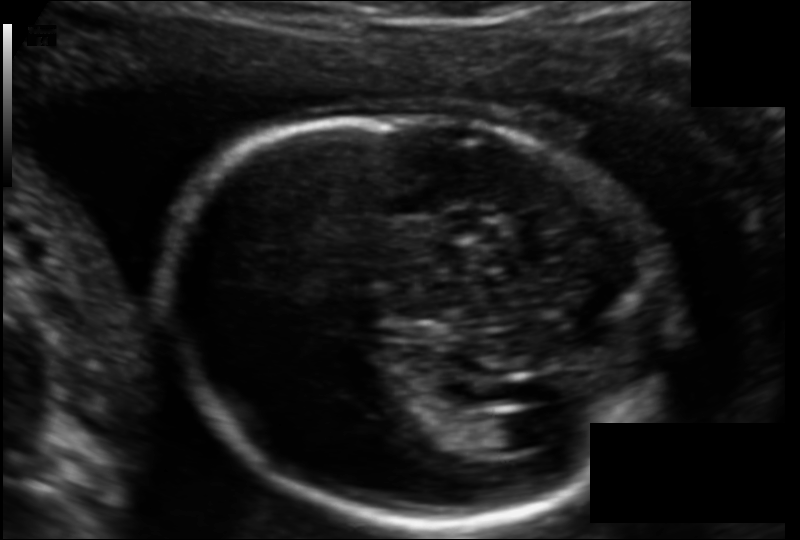
In this fetal head ultrasound, give the bounding box of the lateral ventricle. Image width: 98.5 mm.

[472,413,540,454]